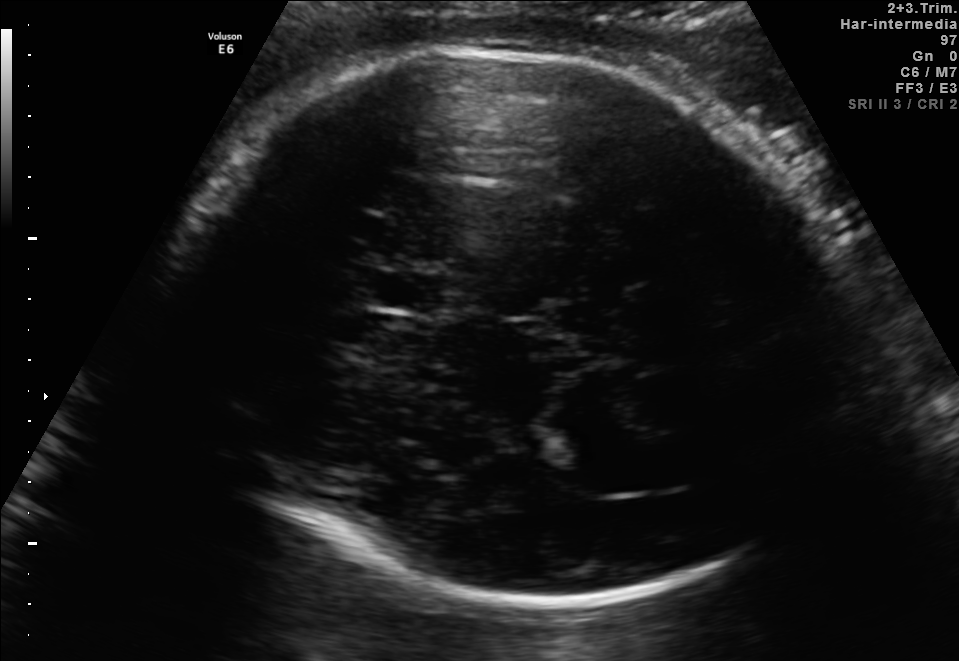
Fetal brain, trans-thalamic plane. Locate the cavum septum pellucidum.

CSP: [368,266,441,315]